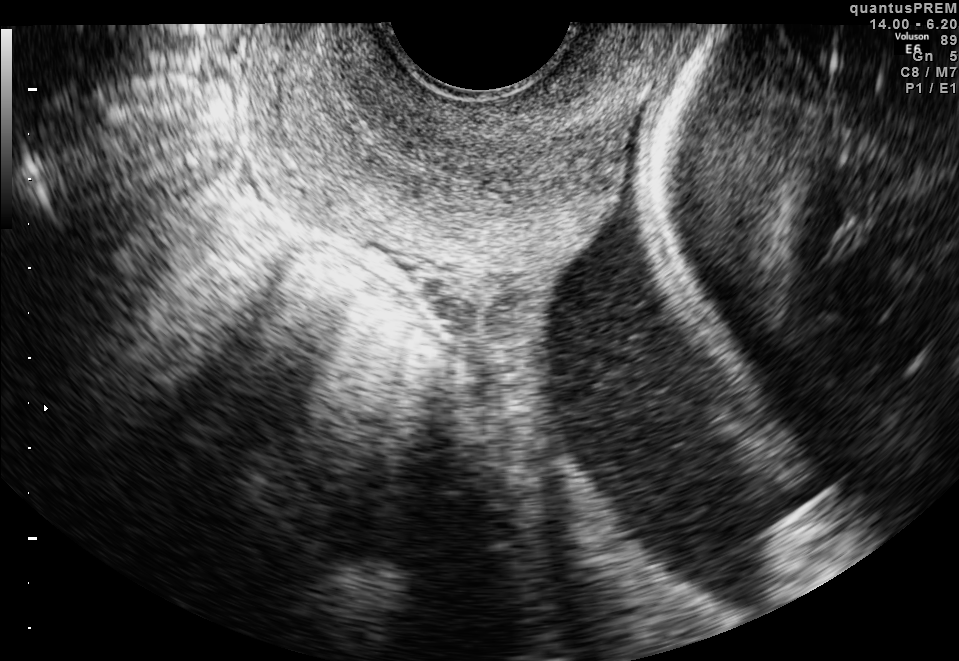
Which standard ultrasound plane is shown: fetal abdomen, fetal brain, fetal femur, fetal thorax, maternal cervix, or other? If it's fetal brain and one of the three standard brain planes (trans-thalamic, trans-cerebellum, trans-ventricular), name which.

Maternal cervix